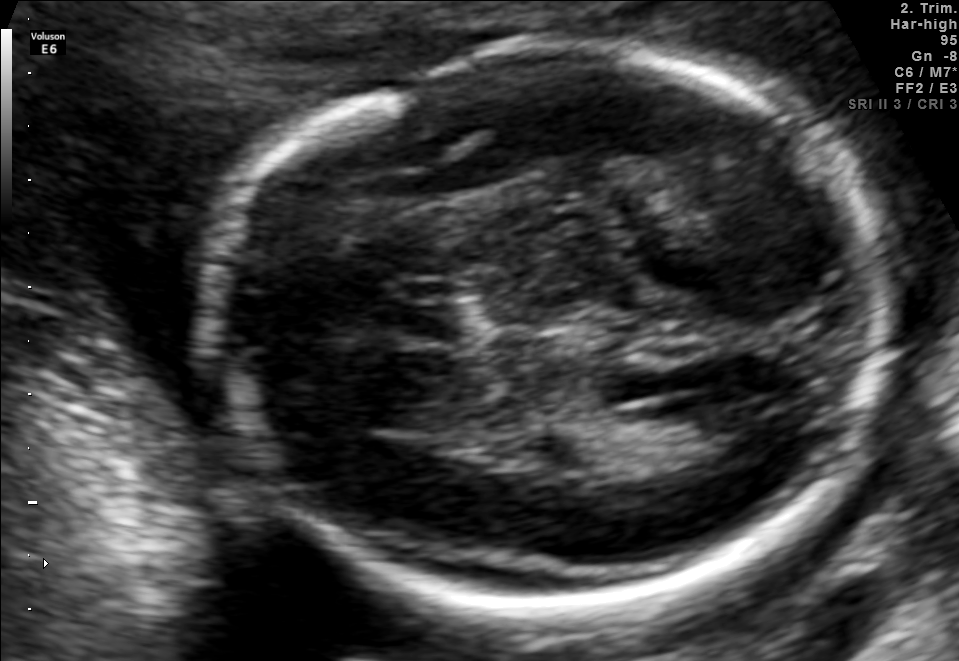
Fetal brain, trans-ventricular plane. Locate the fetal head.

Head: [194,37,909,610]